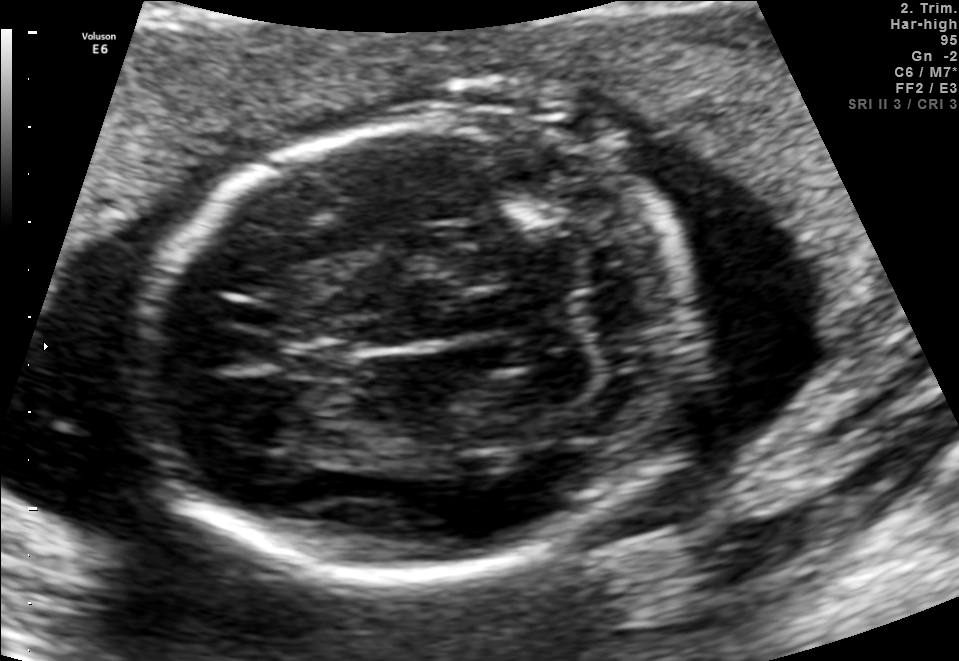
This is a 2D ultrasound frame. Does it show fetal abdomen, fetal brain, fetal femur, fetal thorax, maternal cervix, or other? If it's fetal brain and one of the three standard brain planes (trans-thalamic, trans-cerebellum, trans-ventricular), name which.

Fetal brain (trans-cerebellum plane)